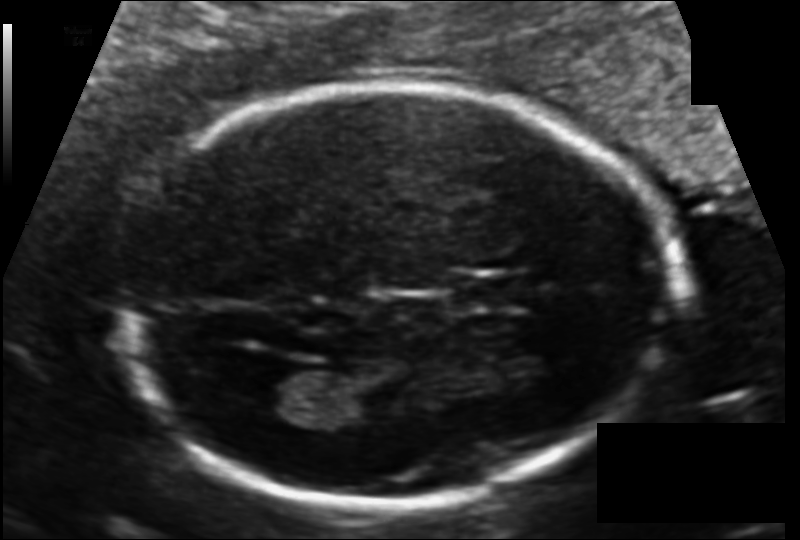
Fetal head ultrasound. Image width: 90.0 mm. Locate the cavum septum pellucidum.

CSP: [451,276,526,309]